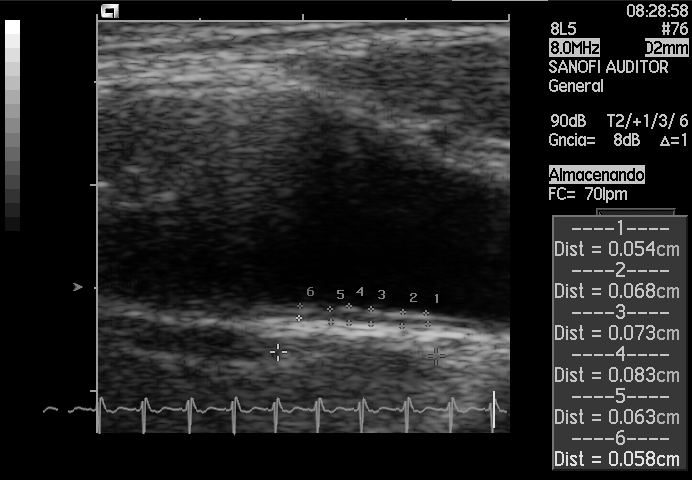
Which standard ultrasound plane is shown: fetal abdomen, fetal brain, fetal femur, fetal thorax, maternal cervix, or other? If it's fetal brain and one of the three standard brain planes (trans-thalamic, trans-cerebellum, trans-ventricular), name which.

Other